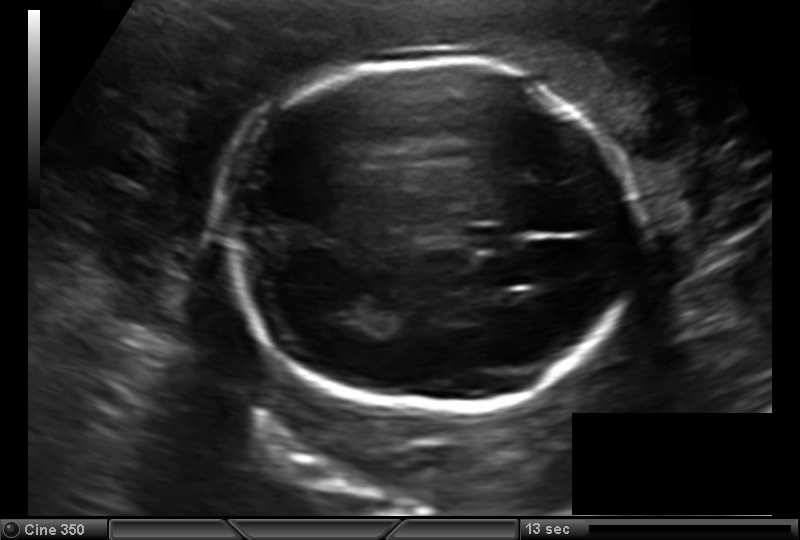
Fetal head ultrasound. Image width: 125.6 mm. Give [x1,y1,x2,y2] bounding boxes for each visible structure among: fetal head, CSP, LV.

Head: [223,60,642,408]
CSP: [466,226,518,248]
Lateral ventricle: [325,285,379,329]